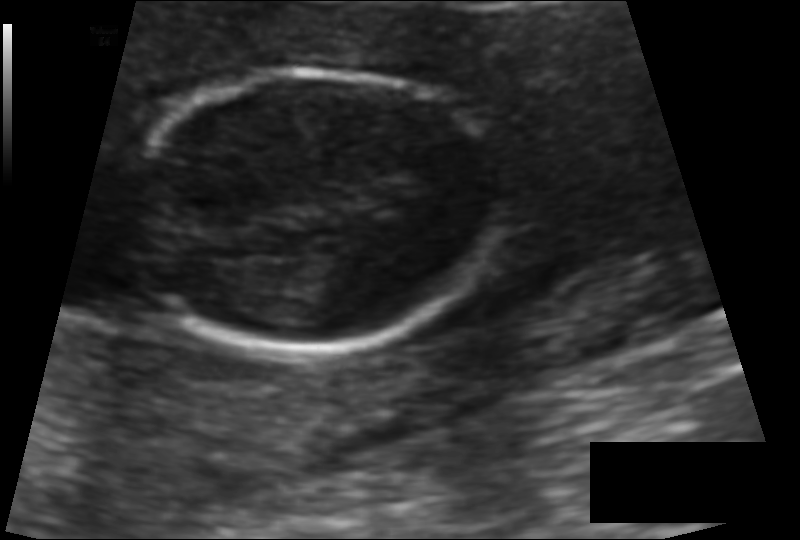
Estimate the fetal head circumference from this 2D ultrasound. Image width: 75.9 mm.

Head circumference: 103.8 mm.